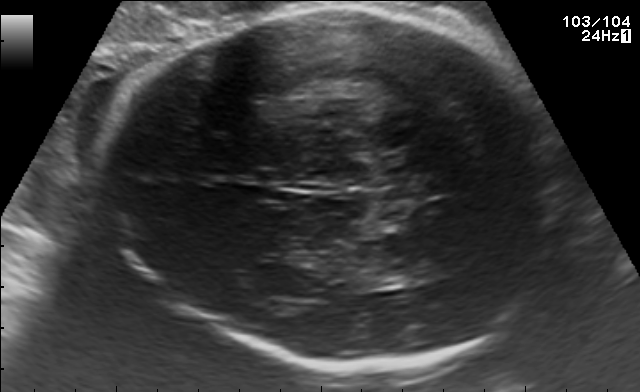
Fetal brain, trans-thalamic plane. Locate the fetal head and, if visible, the cavum septum pellucidum (CSP) and lateral ventricle (LV). Give bounding boxes as [x1,y1,x2,y2].

Head: [98,6,558,367]